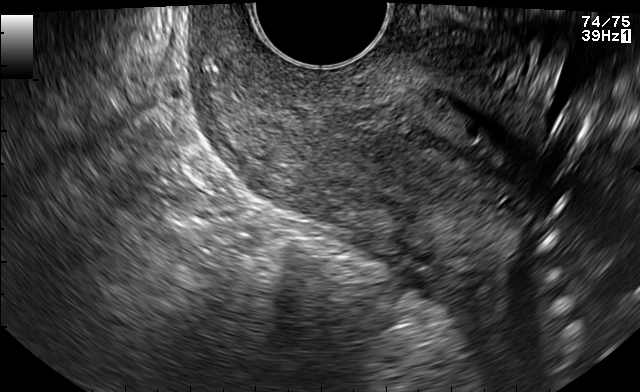
Classify this ultrasound image as one of these — fetal abdomen, fetal brain, fetal femur, fetal thorax, maternal cervix, or other. If it's fetal brain and one of the three standard brain planes (trans-thalamic, trans-cerebellum, trans-ventricular), name which.

Maternal cervix